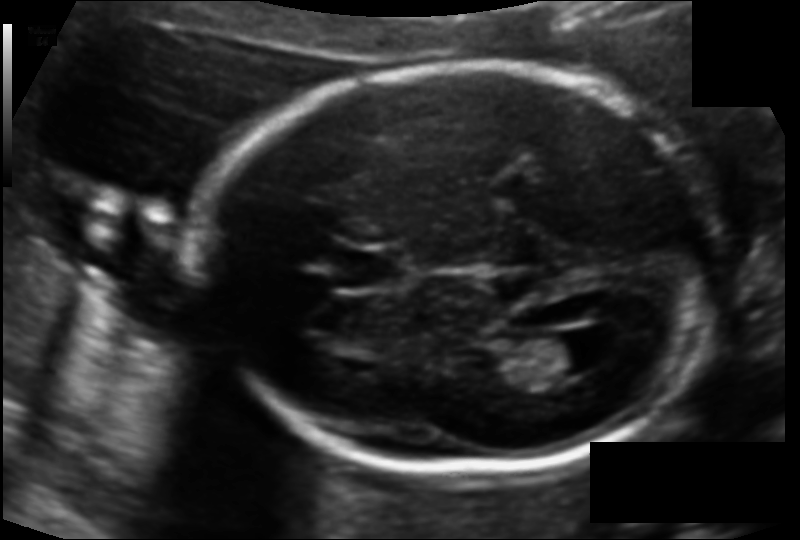
Fetal head ultrasound. Image width: 94.2 mm. Give [x1,y1,x2,y2] bounding boxes for each visible structure among: fetal head, CSP, LV.

Head: [208,65,714,469]
CSP: [338,251,404,287]
Lateral ventricle: [524,325,609,384]